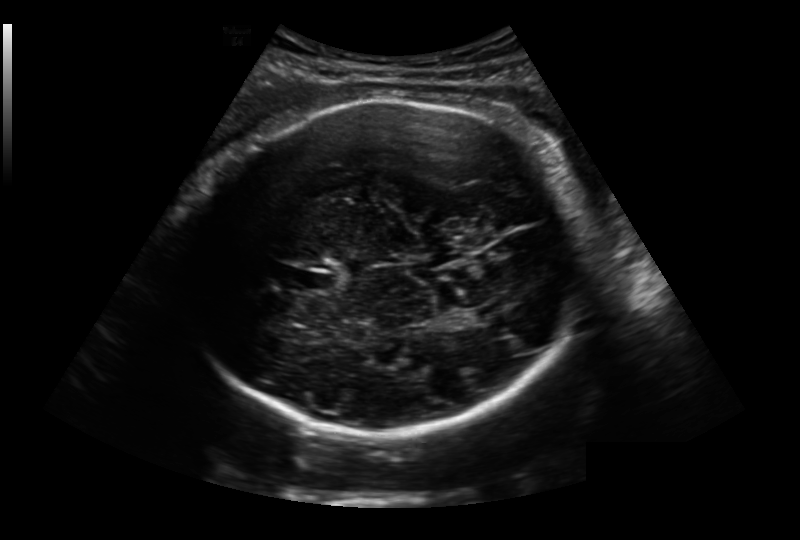
Fetal head ultrasound. Image width: 188.7 mm. Where is the fetal head?

Head bounding box: [180,97,593,435]